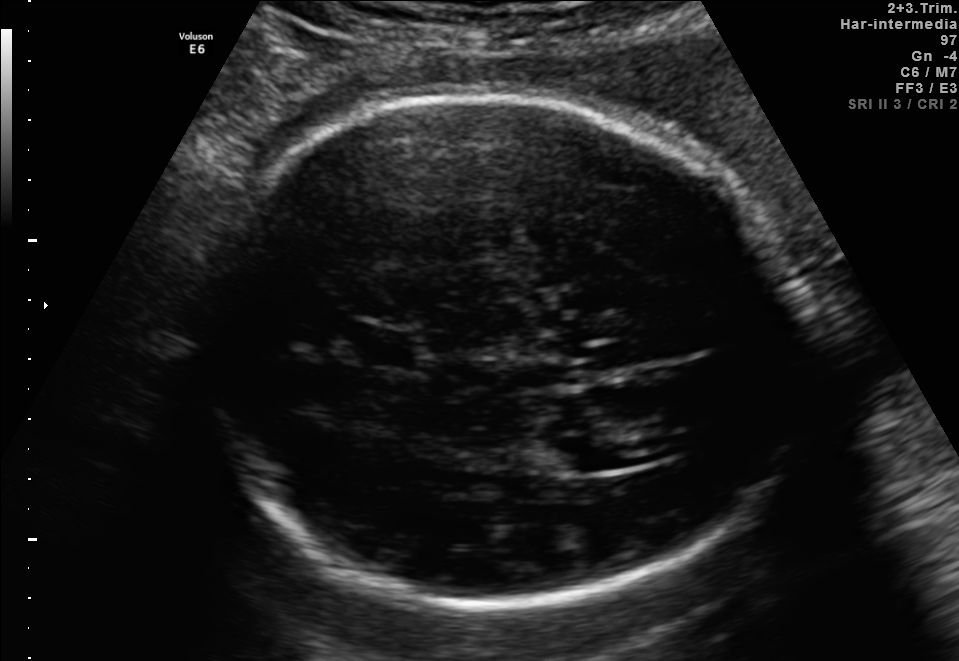
Fetal brain, trans-ventricular plane. Locate the lateral ventricle.

Lateral ventricle: [537,428,622,478]